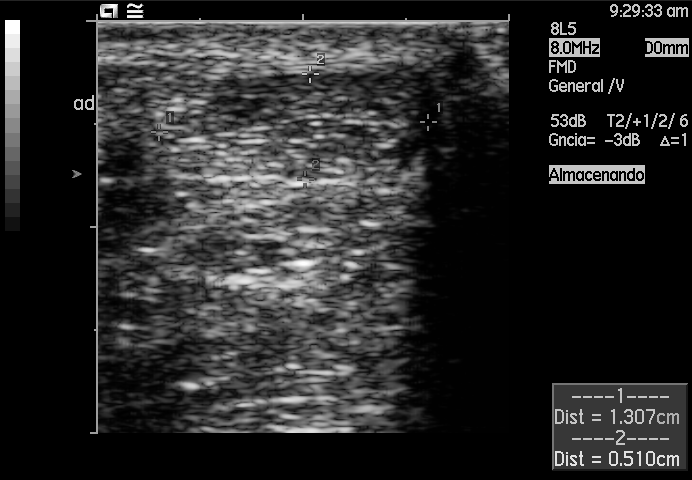
Identify the standard plane in this ultrasound image: fetal abdomen, fetal brain, fetal femur, fetal thorax, maternal cervix, or other. If it's fetal brain and one of the three standard brain planes (trans-thalamic, trans-cerebellum, trans-ventricular), name which.

Other